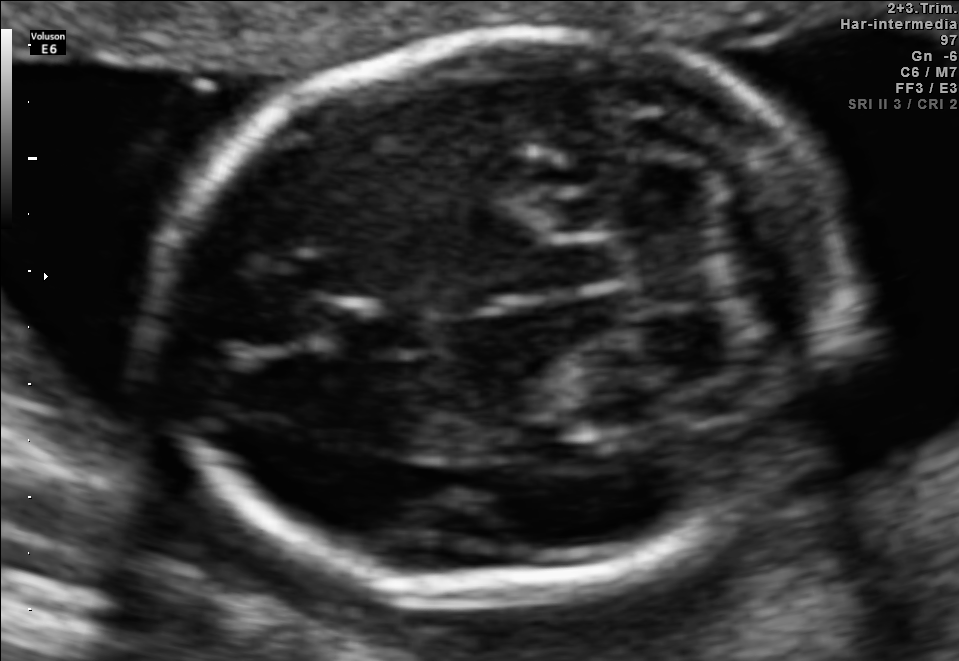
Fetal brain, trans-cerebellum plane. Locate the fetal head.

Head: [161,28,846,597]